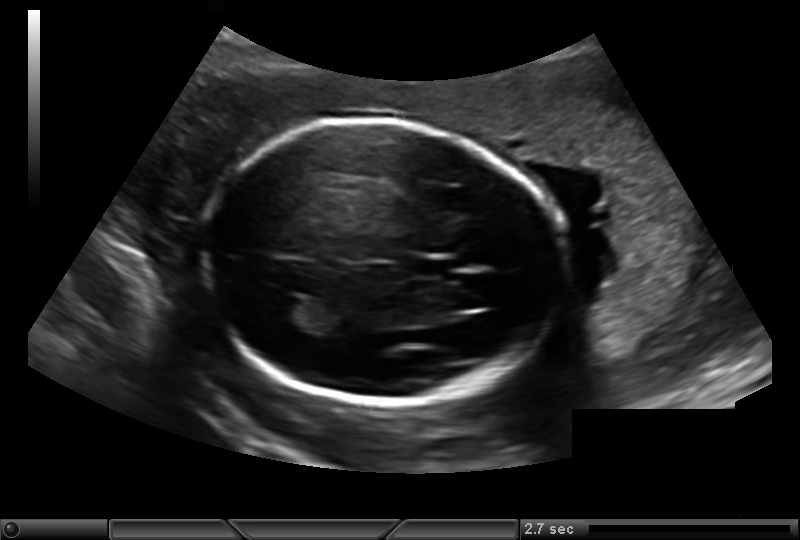
Fetal head ultrasound. Image width: 154.2 mm. Where is the lateral ventricle?

Lateral ventricle bounding box: [263,290,316,331]